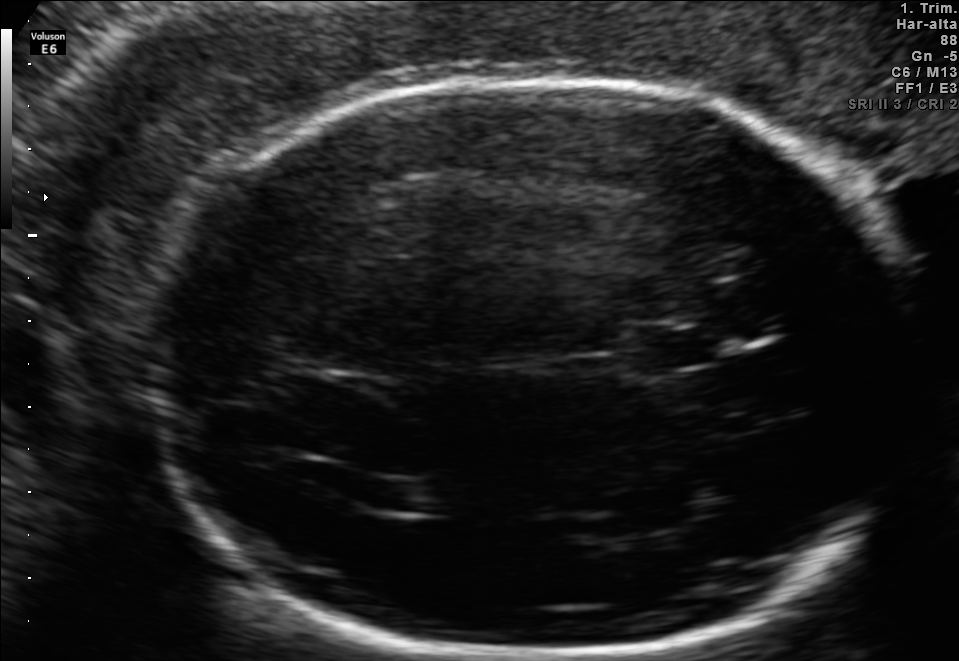
In this fetal brain, trans-thalamic plane, give bounding boxes for the head outline, cavum septum pellucidum (CSP), and lateral ventricle (LV), where visible.

Head: [135,83,912,656]
CSP: [633,325,722,373]
Lateral ventricle: [371,480,452,515]